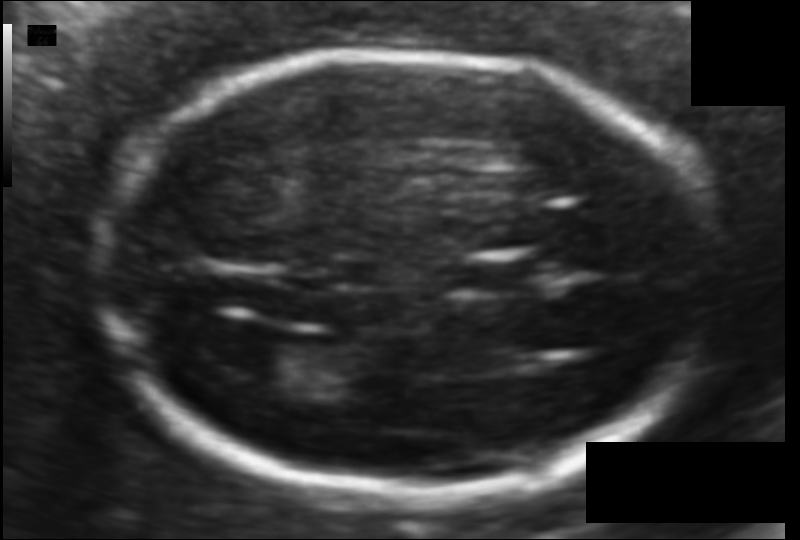
Estimate the fetal head circumference from this 2D ultrasound. Image width: 75.4 mm.

Head circumference: 165.0 mm.